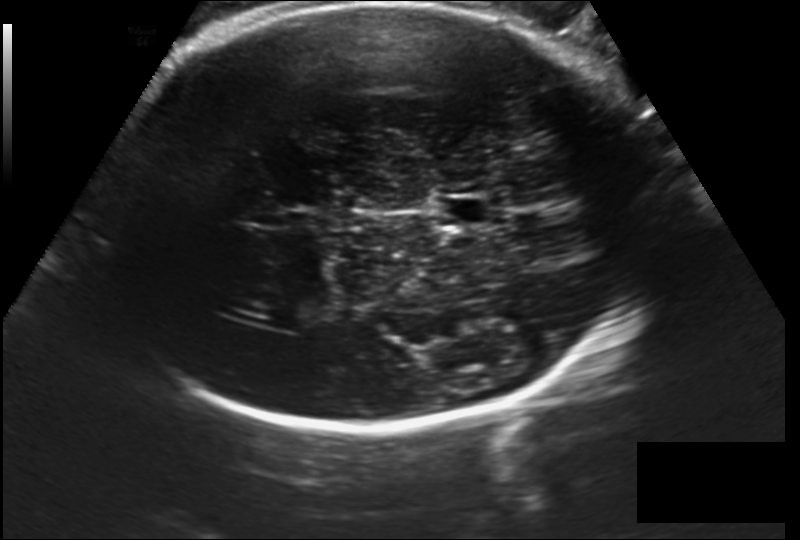
Fetal head ultrasound. Image width: 162.0 mm. Locate the fetal head and, if visible, the cavum septum pellucidum (CSP) and lateral ventricle (LV). Give bounding boxes as [x1,y1,x2,y2].

Head: [106,2,661,428]
CSP: [434,194,490,228]